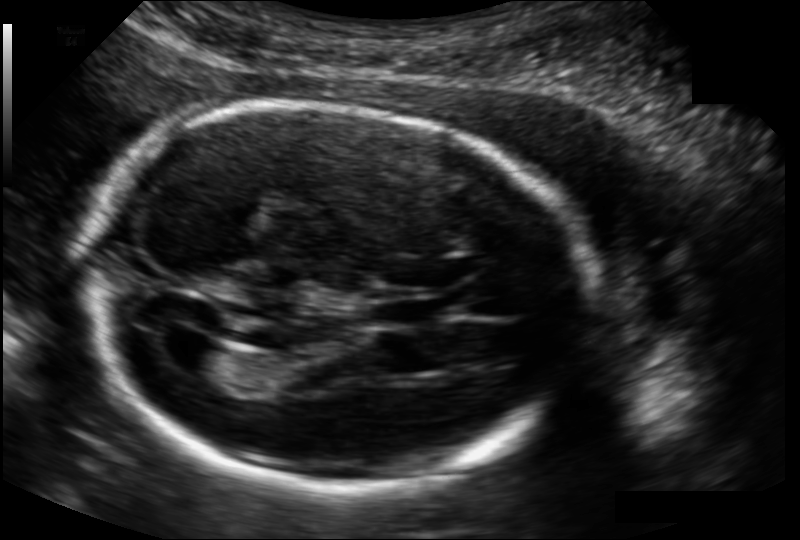
In this fetal head ultrasound, give bounding boxes for the head outline, cavum septum pellucidum (CSP), and lateral ventricle (LV), where visible. Image width: 107.6 mm.

Head: [90,107,586,489]
CSP: [367,295,440,329]
Lateral ventricle: [162,323,230,383]